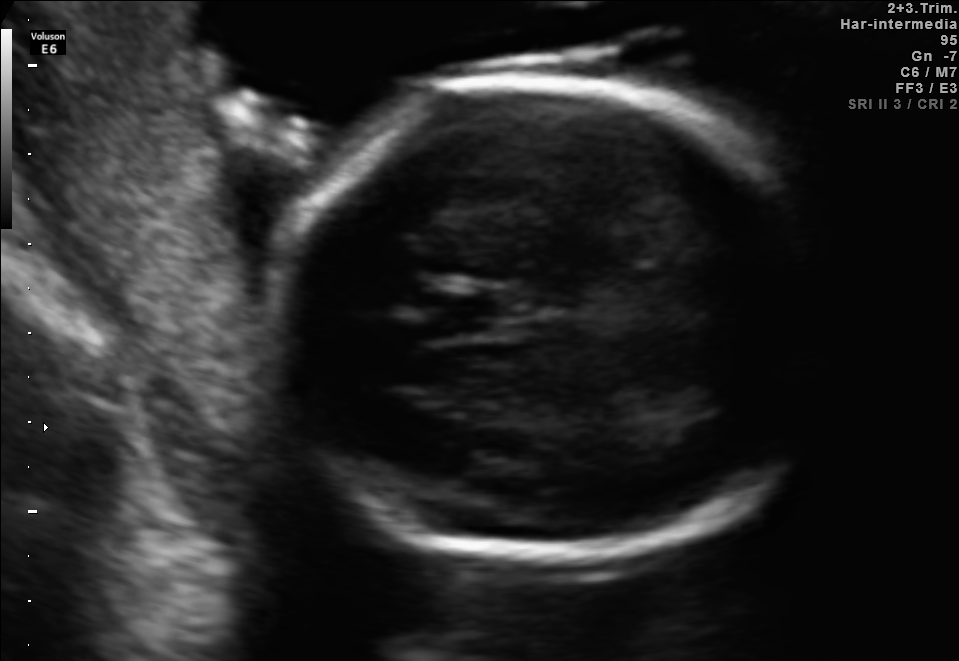
In this fetal brain, trans-thalamic plane, give bounding boxes for the head outline, cavum septum pellucidum (CSP), and lateral ventricle (LV), where visible.

Head: [275,73,822,556]
CSP: [427,290,503,337]